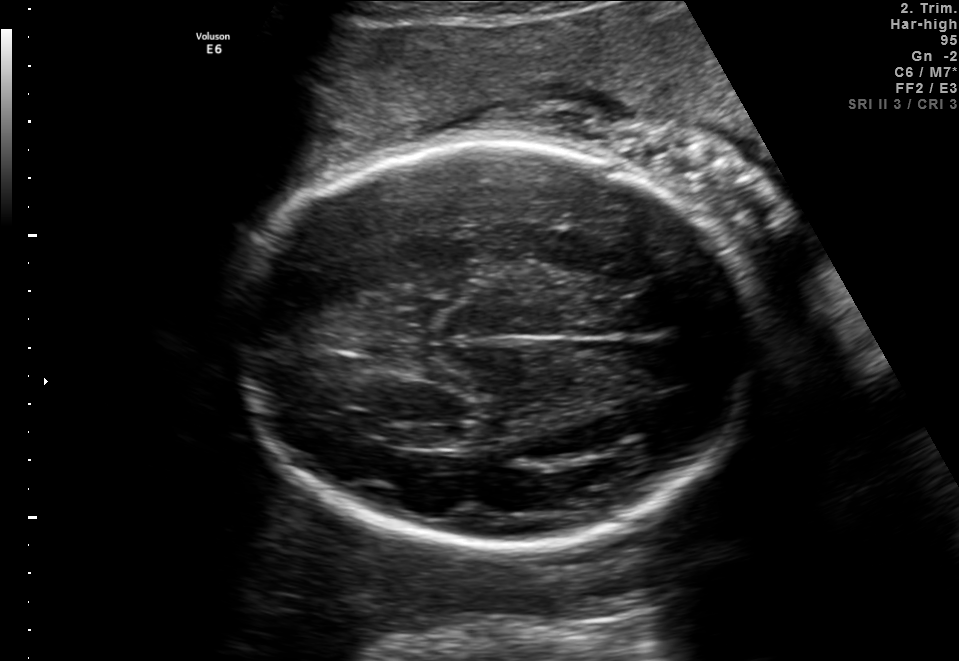
Fetal brain, trans-thalamic plane. Give [x1,y1,x2,y2] bounding boxes for each visible structure among: fetal head, CSP, LV.

Head: [225,144,764,547]
Lateral ventricle: [384,425,468,448]